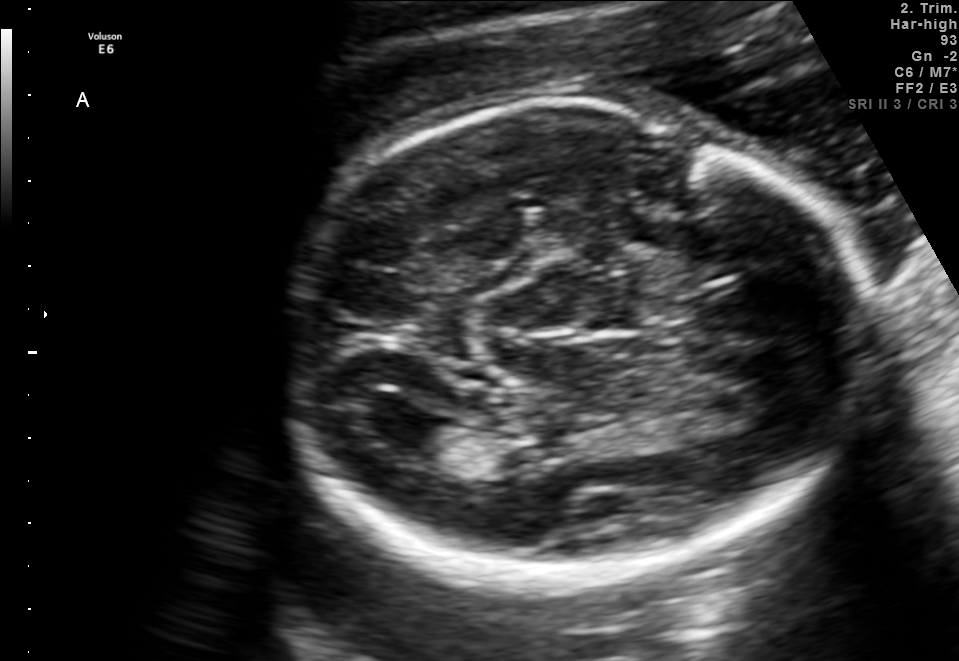
In this fetal brain, trans-ventricular plane, give the bounding box of the lateral ventricle.

[363,394,451,460]